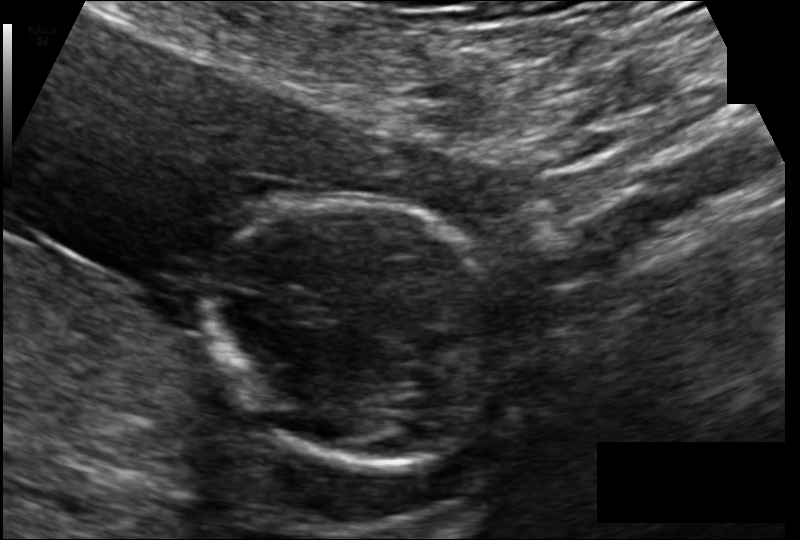
Fetal head ultrasound. Image width: 81.2 mm. Locate the fetal head and, if visible, the cavum septum pellucidum (CSP) and lateral ventricle (LV). Give bounding boxes as [x1,y1,x2,y2].

Head: [201,200,534,466]